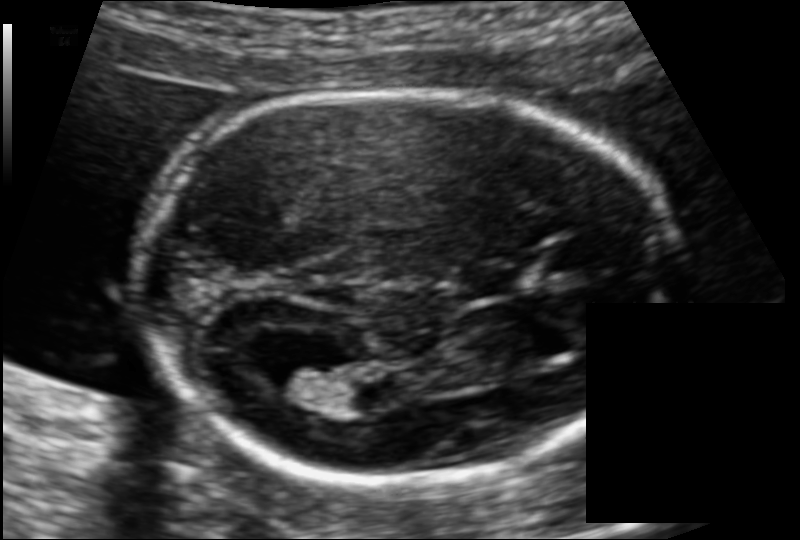
Fetal head ultrasound. Image width: 85.1 mm. Locate the fetal head and, if visible, the cavum septum pellucidum (CSP) and lateral ventricle (LV). Give bounding boxes as [x1,y1,x2,y2].

Head: [134,91,677,478]
CSP: [460,260,532,302]
Lateral ventricle: [258,352,344,413]